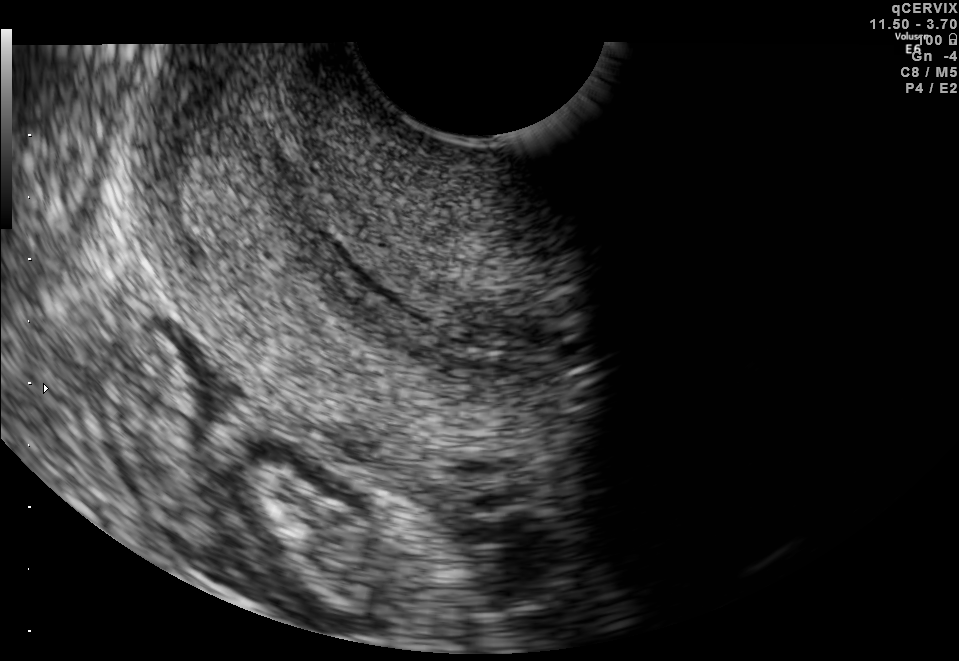
Which standard ultrasound plane is shown: fetal abdomen, fetal brain, fetal femur, fetal thorax, maternal cervix, or other? If it's fetal brain and one of the three standard brain planes (trans-thalamic, trans-cerebellum, trans-ventricular), name which.

Maternal cervix